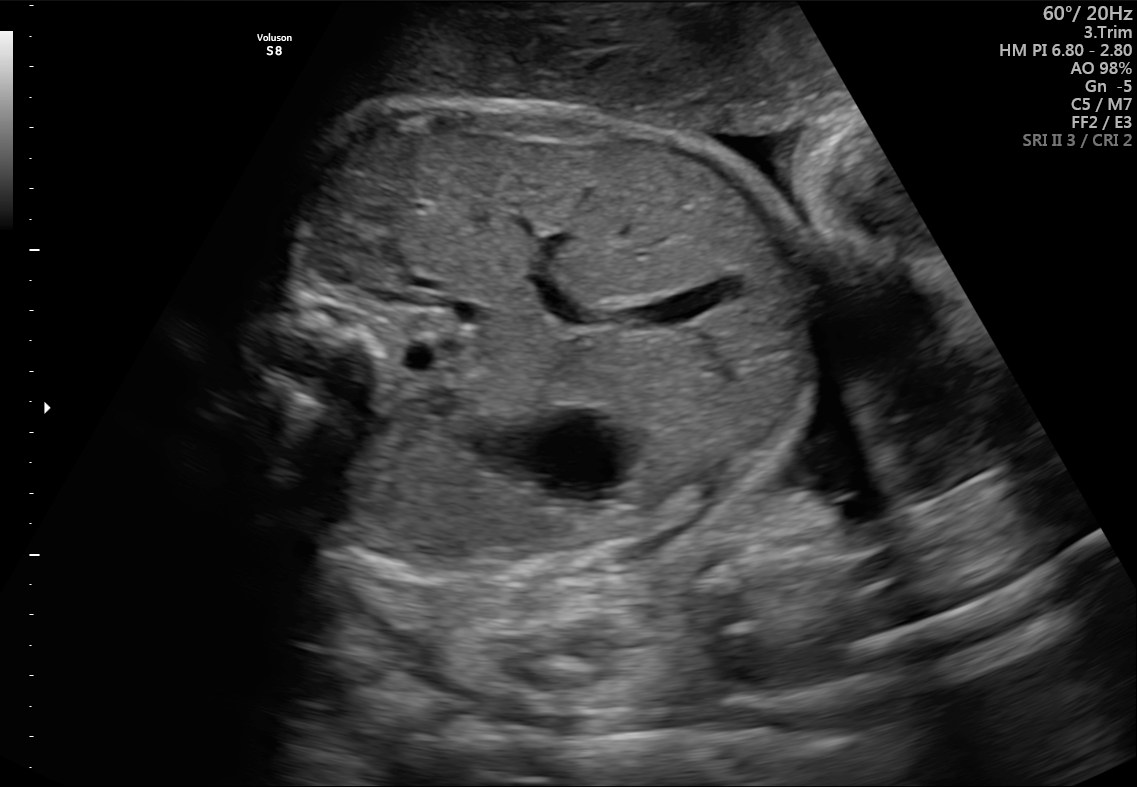
Which standard ultrasound plane is shown: fetal abdomen, fetal brain, fetal femur, fetal thorax, maternal cervix, or other? If it's fetal brain and one of the three standard brain planes (trans-thalamic, trans-cerebellum, trans-ventricular), name which.

Fetal abdomen